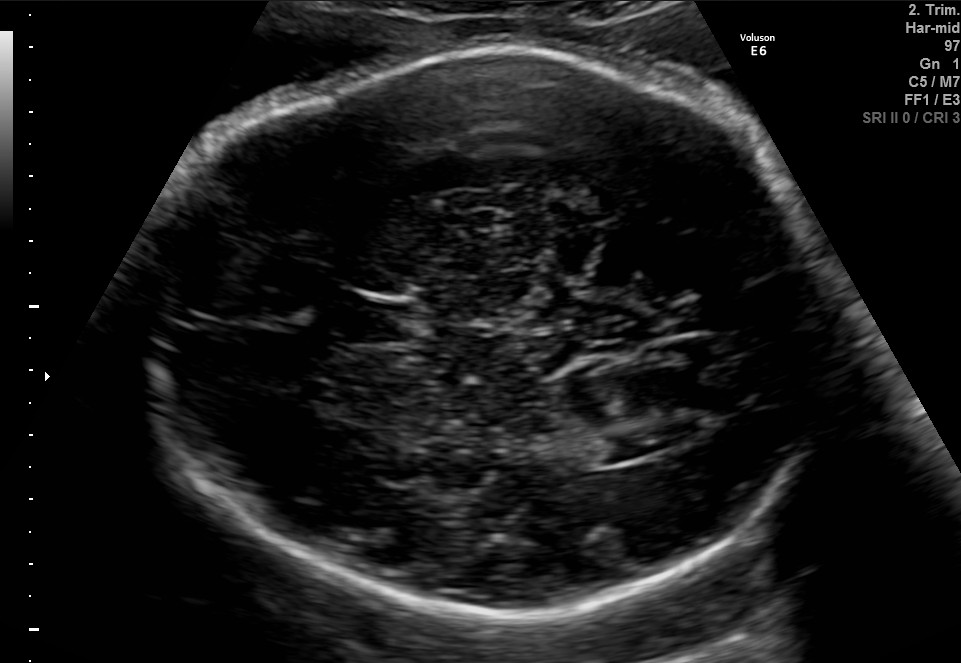
Fetal brain, trans-ventricular plane. Where is the fetal head?

Head bounding box: [138,55,845,620]